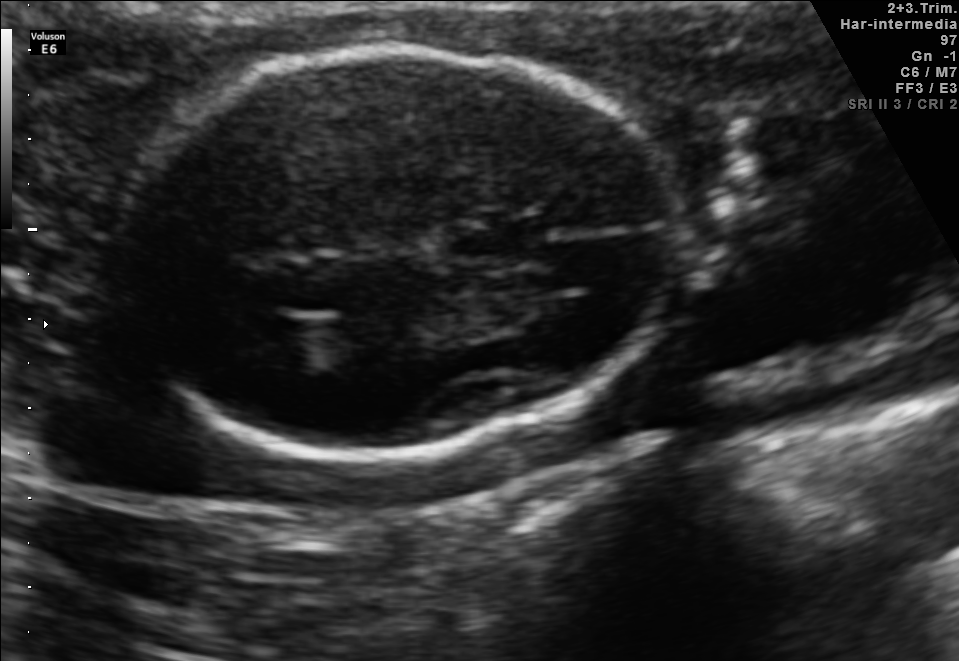
Fetal brain, trans-thalamic plane. Where is the lateral ventricle?

Lateral ventricle bounding box: [228,304,330,369]